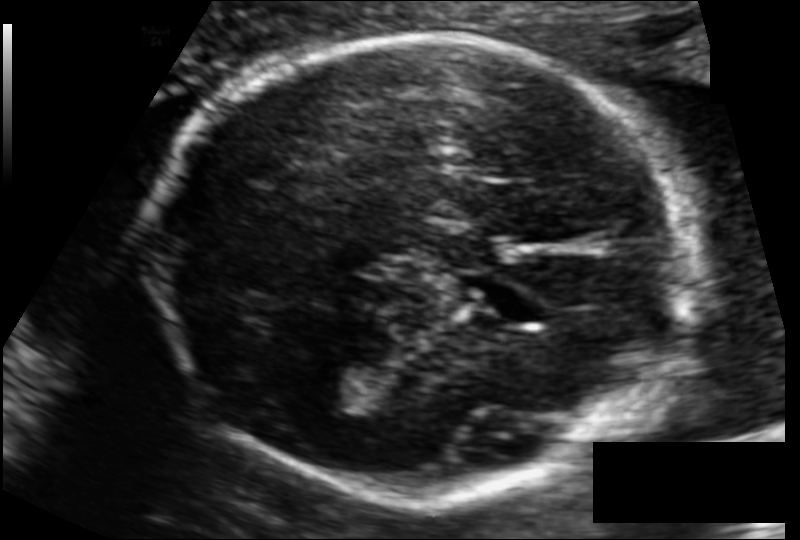
In this fetal head ultrasound, give bounding boxes for the head outline, cavum septum pellucidum (CSP), and lateral ventricle (LV), where visible. Image width: 89.9 mm.

Head: [152,33,690,495]